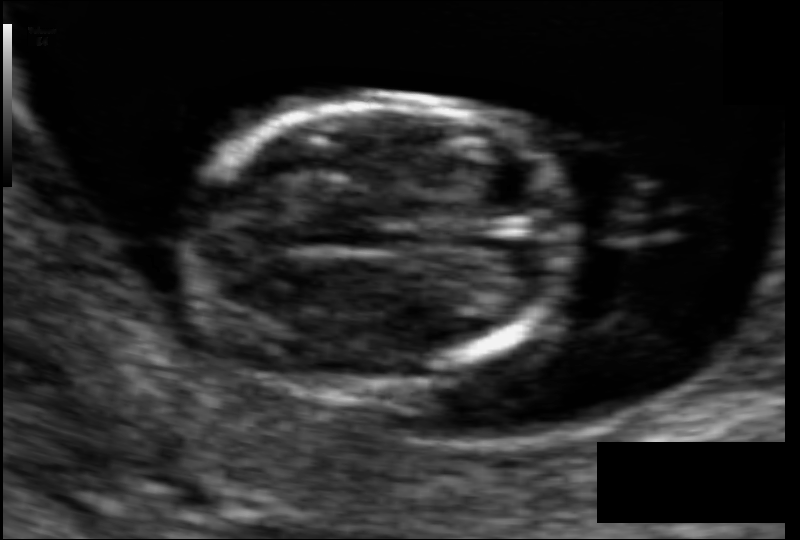
Fetal head ultrasound. Image width: 52.8 mm. Where is the fetal head?

Head bounding box: [188,100,574,383]